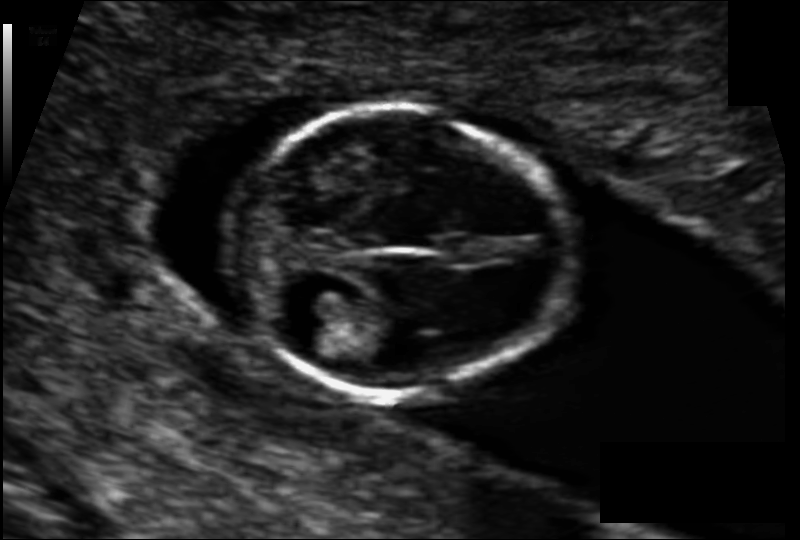
Estimate the fetal head circumference from this 2D ultrasound. Image width: 63.0 mm.

Head circumference: 78.5 mm.